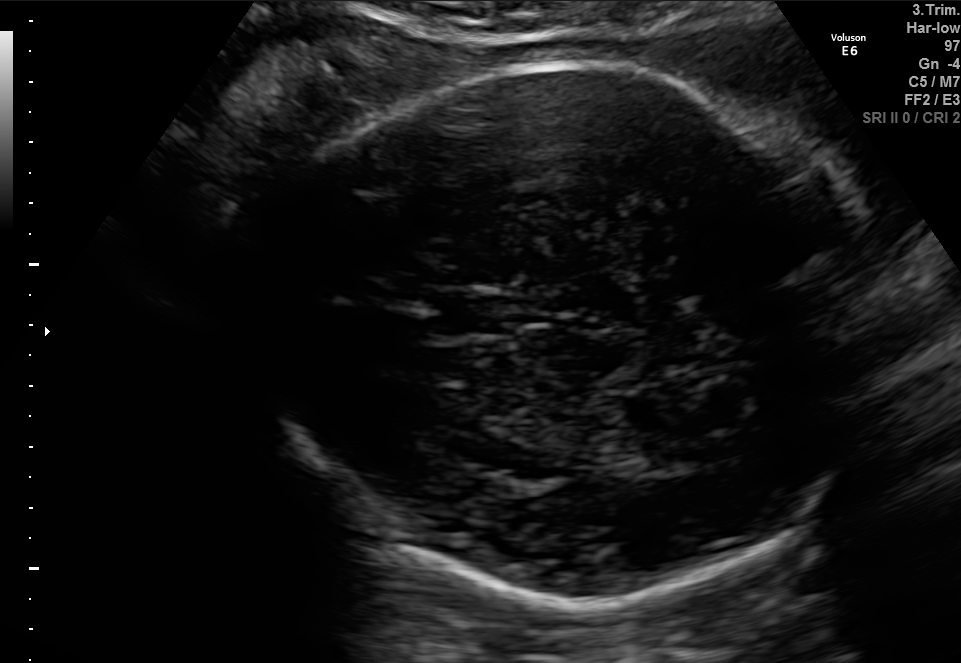
Fetal brain, trans-thalamic plane. Where is the cavum septum pellucidum?

CSP bounding box: [425,295,512,334]